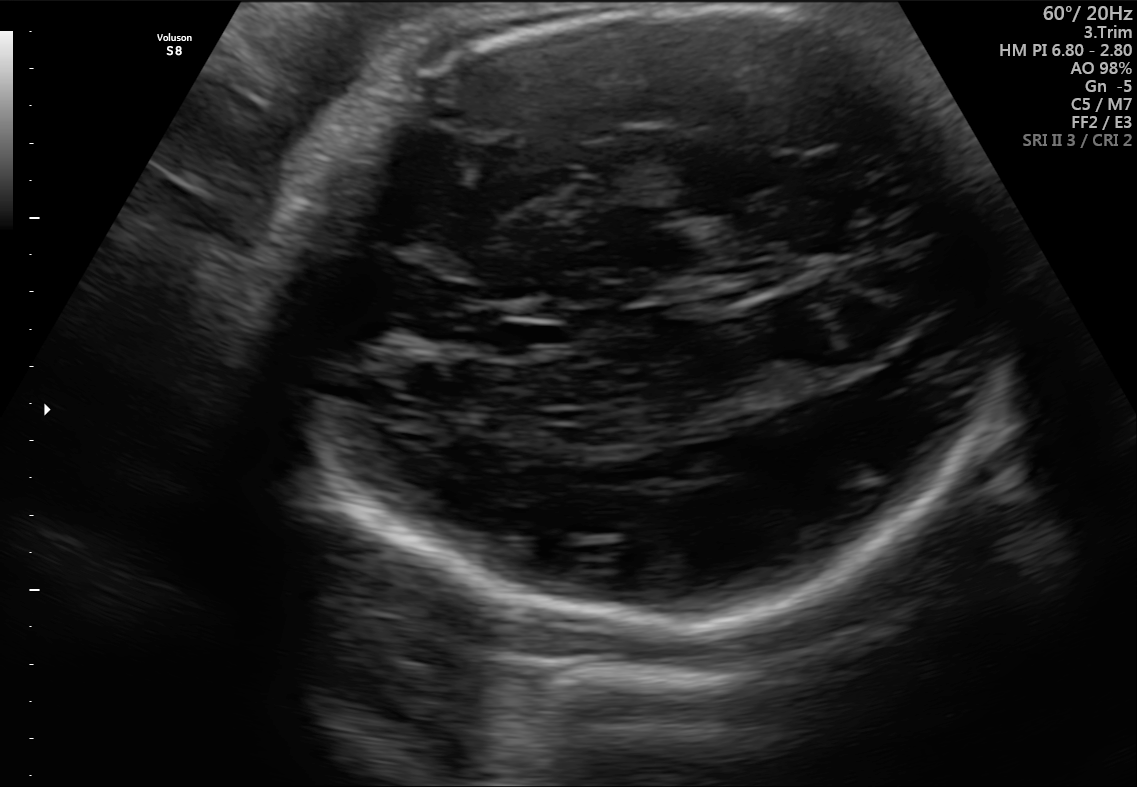
Fetal brain, trans-thalamic plane. Where is the fetal head?

Head bounding box: [268,6,1016,624]